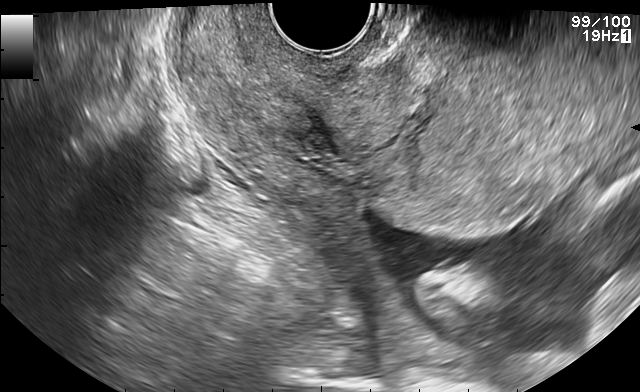
Classify this ultrasound image as one of these — fetal abdomen, fetal brain, fetal femur, fetal thorax, maternal cervix, or other. If it's fetal brain and one of the three standard brain planes (trans-thalamic, trans-cerebellum, trans-ventricular), name which.

Maternal cervix